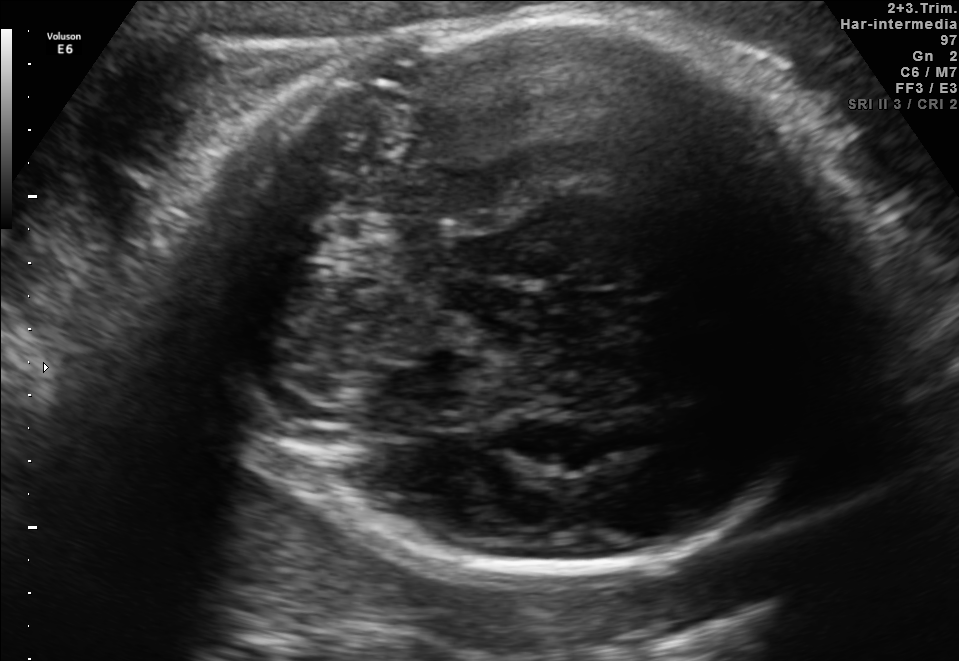
Fetal brain, trans-thalamic plane. Give [x1,y1,x2,y2] bounding boxes for each visible structure among: fetal head, CSP, LV.

Head: [203,9,864,582]